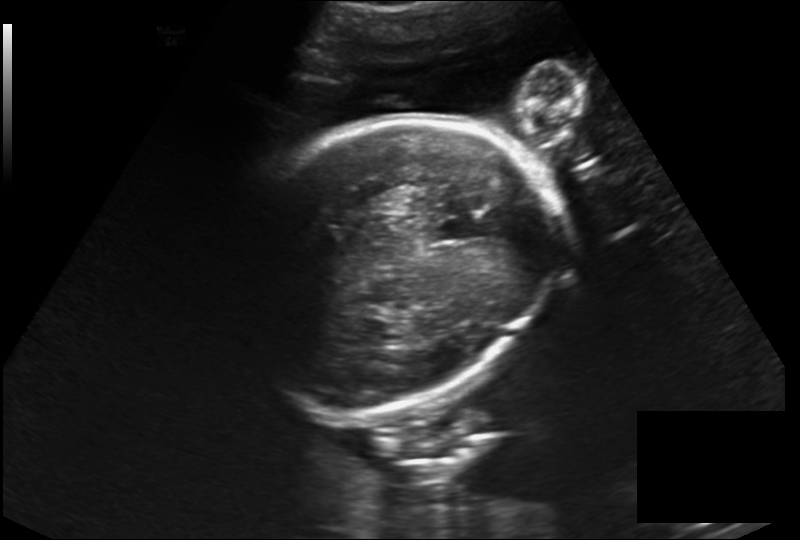
What is the fetal head circumference? Image width is 184.3 mm.

225.2 mm